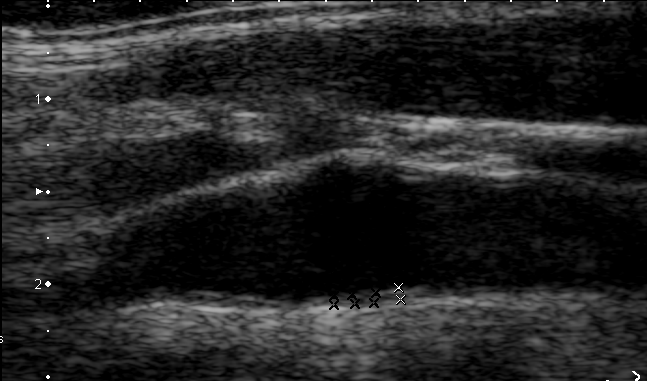
Identify the standard plane in this ultrasound image: fetal abdomen, fetal brain, fetal femur, fetal thorax, maternal cervix, or other. If it's fetal brain and one of the three standard brain planes (trans-thalamic, trans-cerebellum, trans-ventricular), name which.

Other